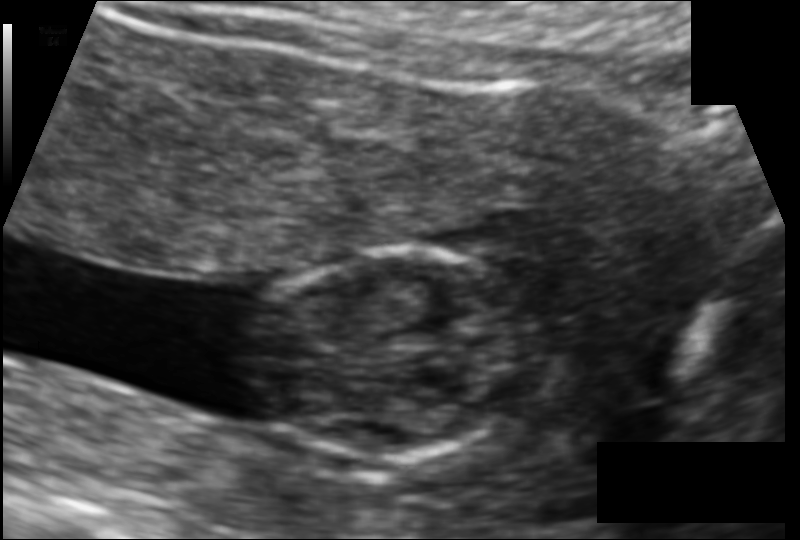
Estimate the fetal head circumference from this 2D ultrasound.

Head circumference: 86.4 mm (image width 84.2 mm).